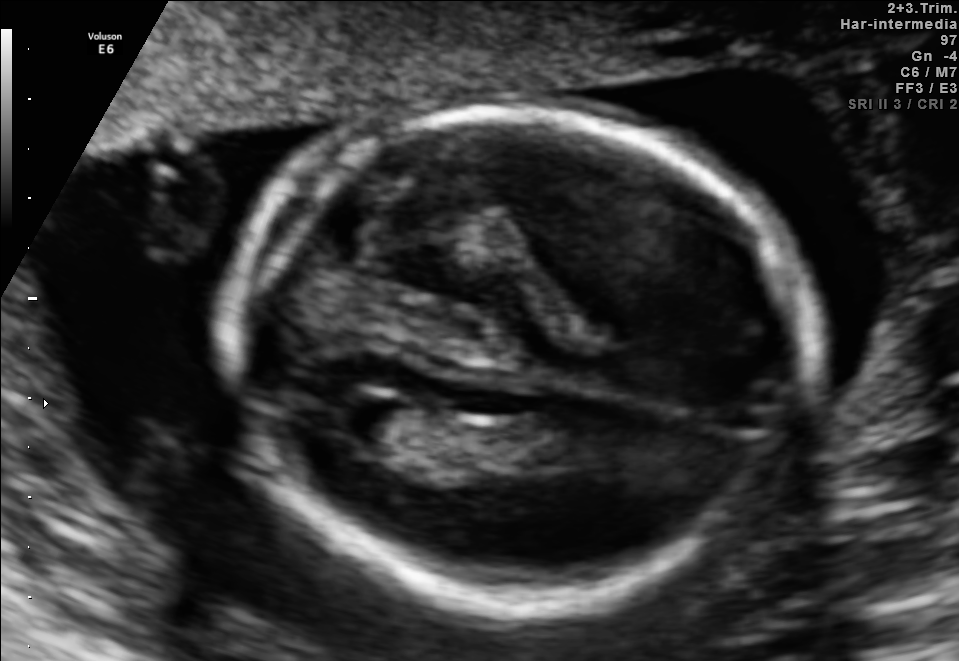
Fetal brain, trans-ventricular plane. Give [x1,y1,x2,y2] bounding boxes for each visible structure among: fetal head, CSP, LV.

Head: [215,101,826,618]
Lateral ventricle: [327,386,409,450]